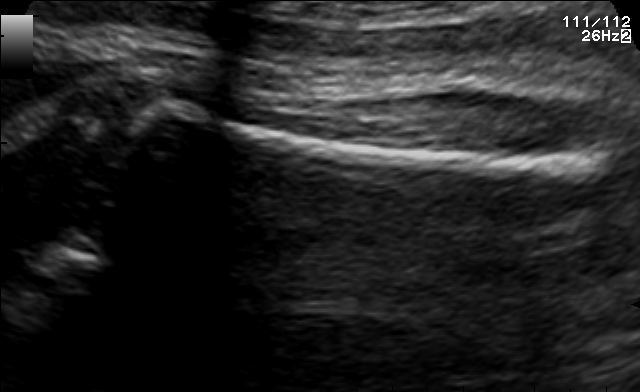
Classify this ultrasound image as one of these — fetal abdomen, fetal brain, fetal femur, fetal thorax, maternal cervix, or other. If it's fetal brain and one of the three standard brain planes (trans-thalamic, trans-cerebellum, trans-ventricular), name which.

Fetal femur